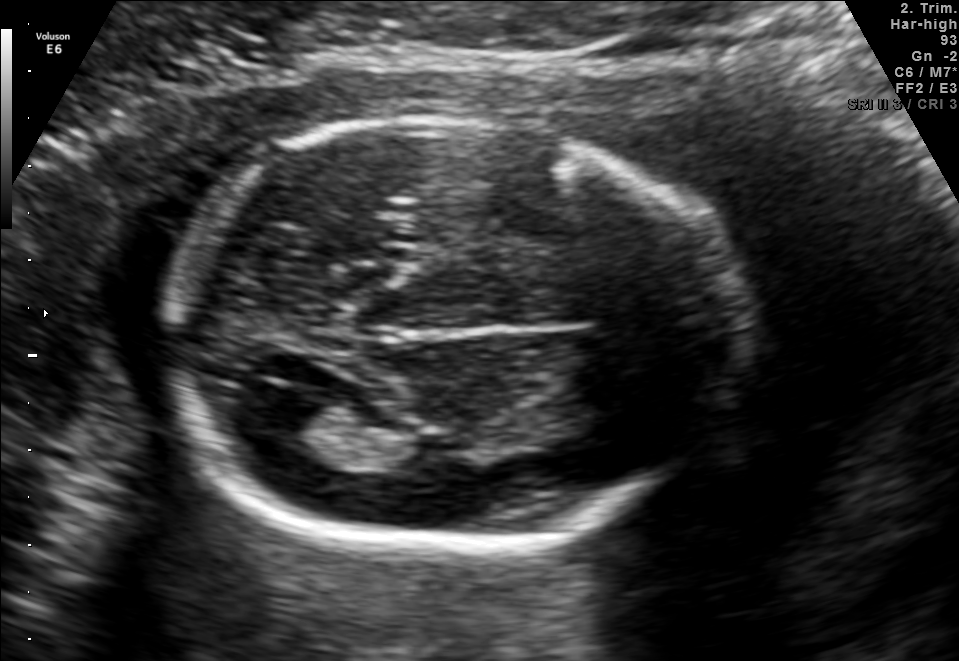
Fetal brain, trans-ventricular plane. Give [x1,y1,x2,y2] bounding boxes for each visible structure among: fetal head, CSP, LV.

Head: [147,106,746,567]
Lateral ventricle: [247,381,328,446]